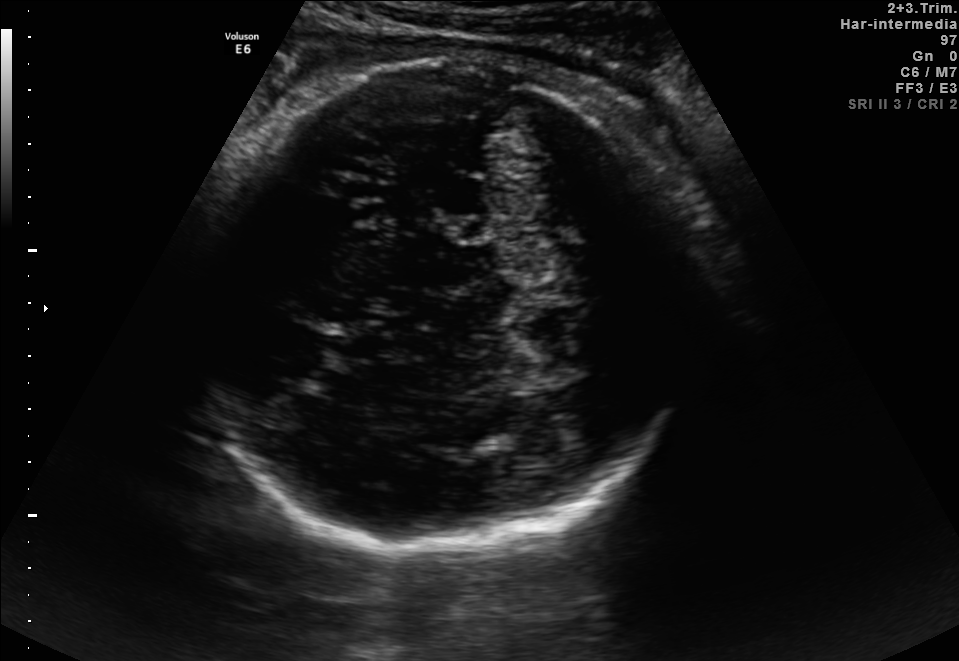
Fetal brain, trans-thalamic plane. Where is the fetal head?

Head bounding box: [198,57,701,558]